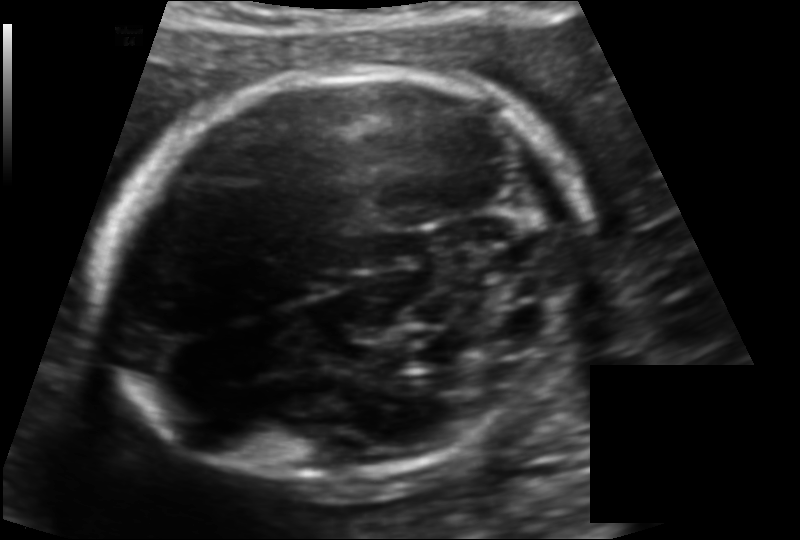
Estimate the fetal head circumference from this 2D ultrasound. Image width: 100.1 mm.

Head circumference: 183.6 mm.